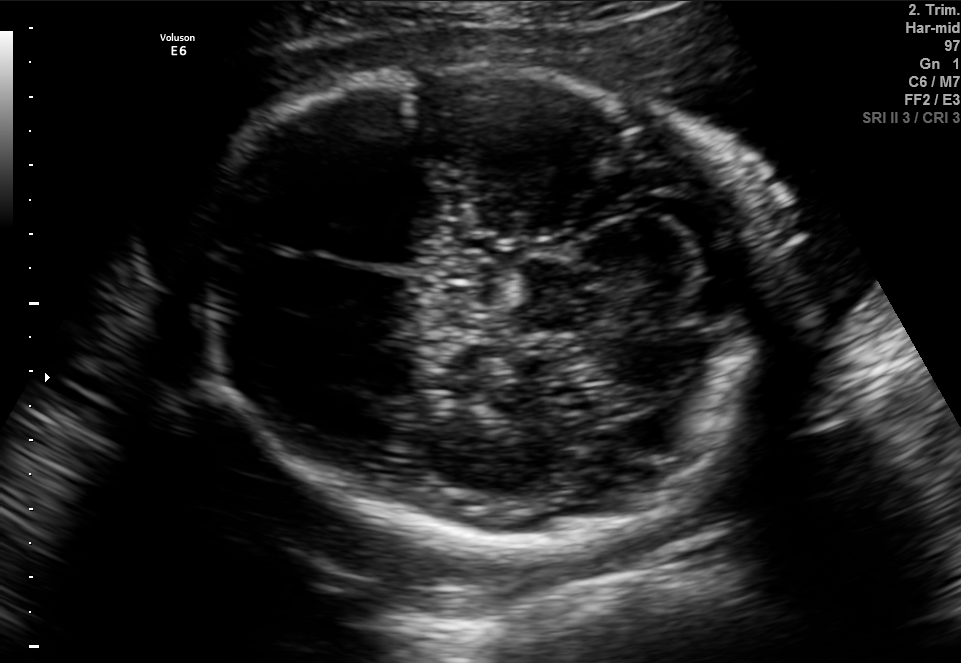
Fetal brain, trans-cerebellum plane. Where is the fetal head?

Head bounding box: [191,66,782,547]